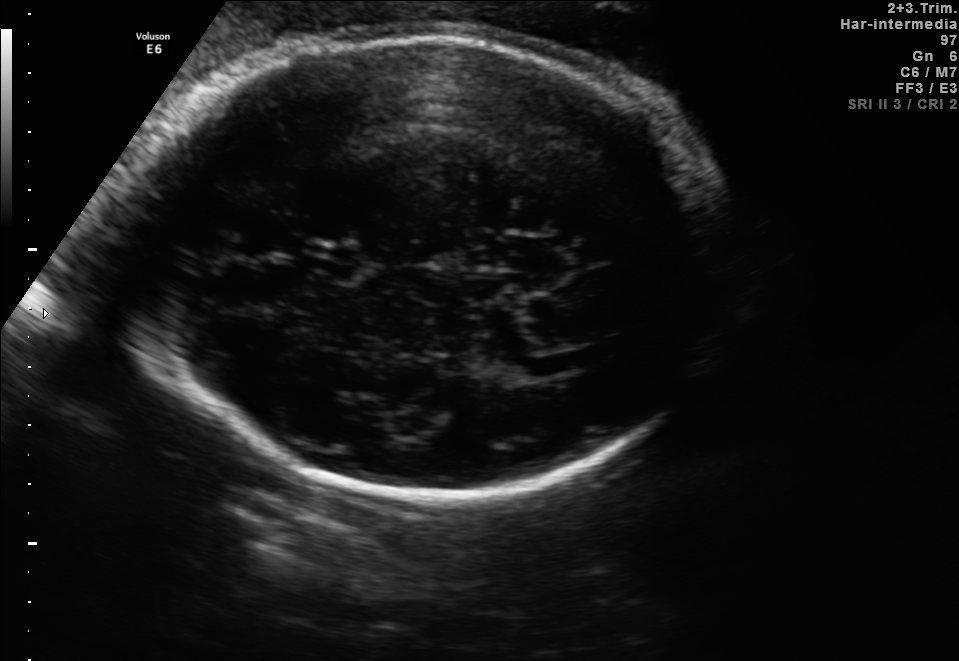
In this fetal brain, trans-thalamic plane, give the bounding box of the lateral ventricle.

[555,334,627,377]